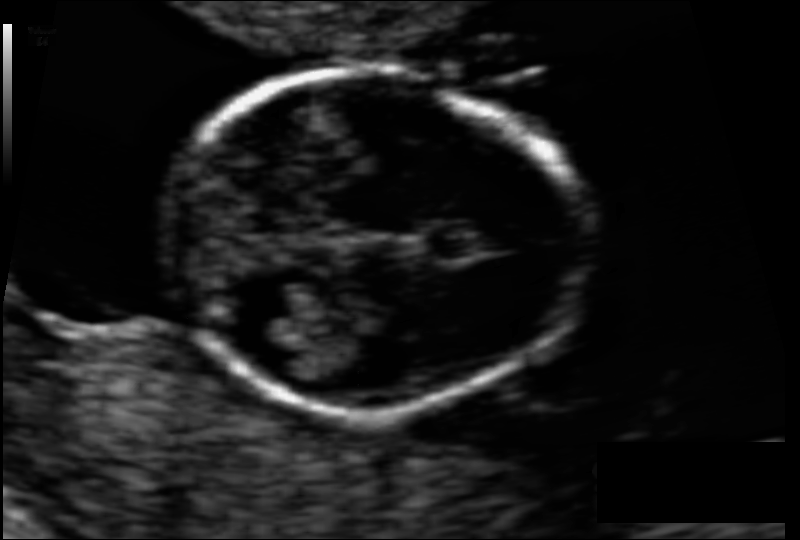
Fetal head ultrasound. Image width: 52.1 mm. Locate the fetal head and, if visible, the cavum septum pellucidum (CSP) and lateral ventricle (LV). Give bounding boxes as [x1,y1,x2,y2].

Head: [163,73,586,413]
CSP: [429,221,495,263]